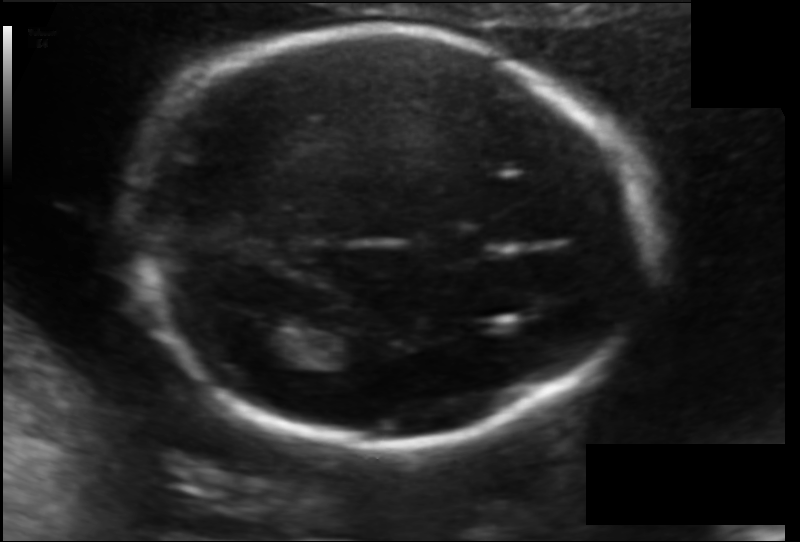
Fetal head ultrasound. Image width: 91.4 mm. Locate the fetal head and, if visible, the cavum septum pellucidum (CSP) and lateral ventricle (LV). Give bounding boxes as [x1,y1,x2,y2].

Head: [141,33,654,450]
CSP: [421,228,482,261]
Lateral ventricle: [240,326,297,367]